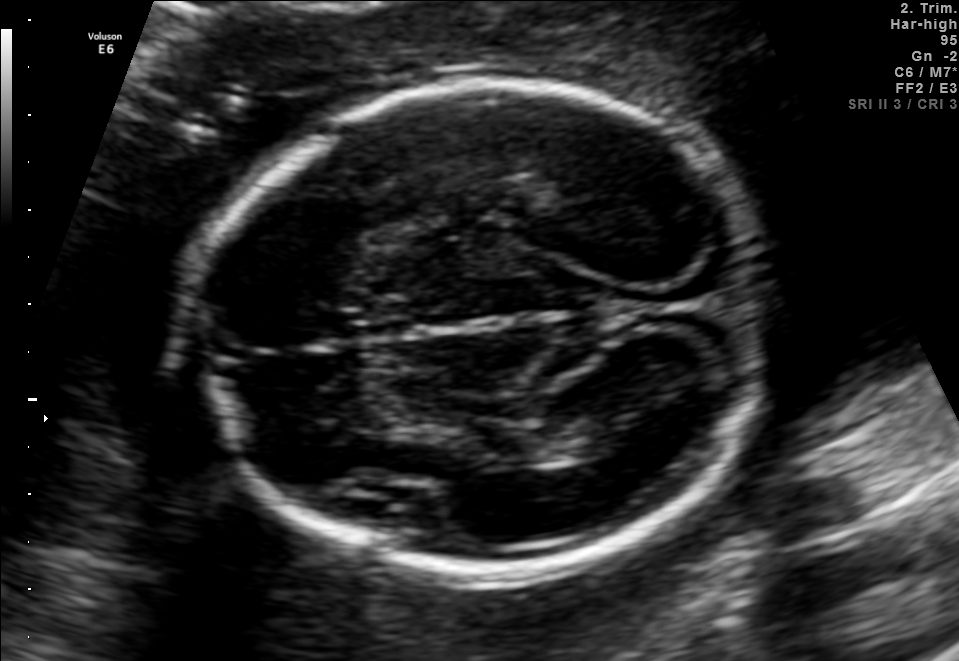
Fetal brain, trans-thalamic plane. Locate the lateral ventricle.

Lateral ventricle: [532,408,640,468]